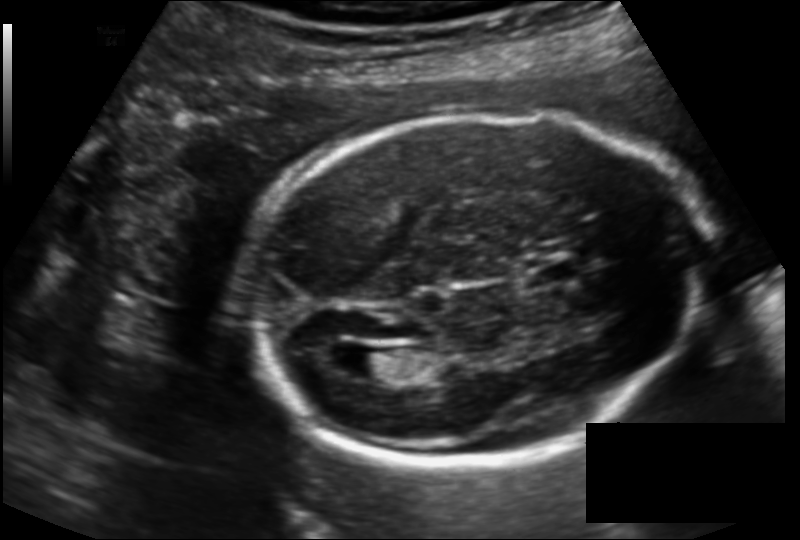
Estimate the fetal head circumference from this 2D ultrasound.

Head circumference: 186.2 mm (image width 114.4 mm).